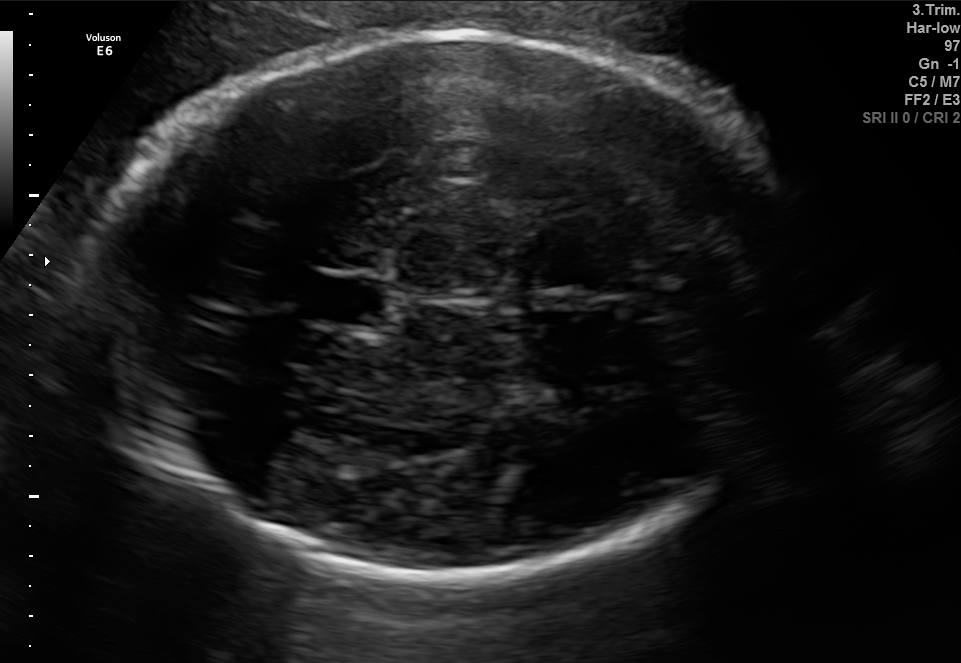
Fetal brain, trans-thalamic plane. Locate the fetal head.

Head: [91,34,810,577]